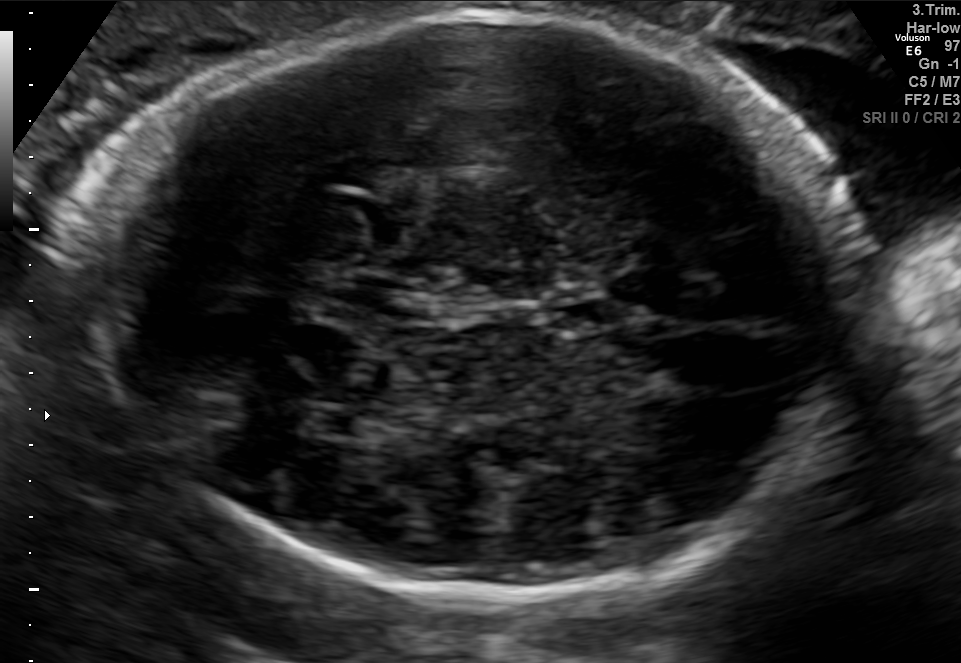
In this fetal brain, trans-thalamic plane, give the bounding box of the cavum septum pellucidum.

[546,291,633,336]